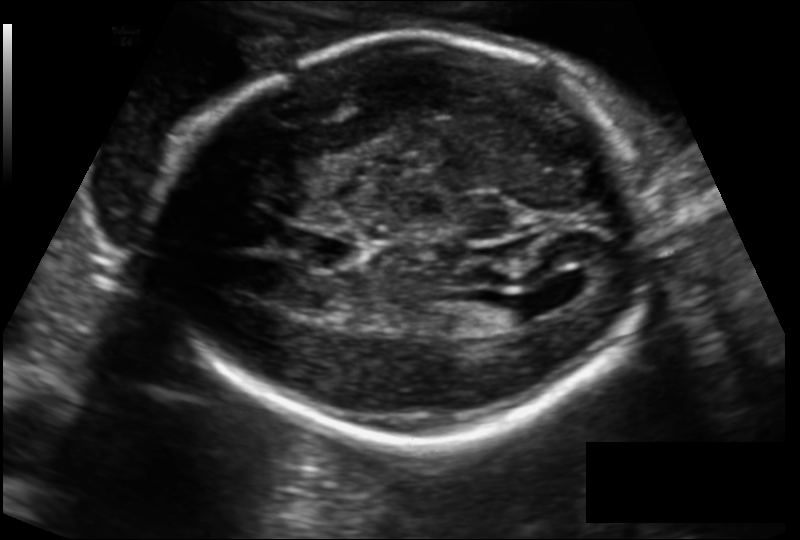
Estimate the fetal head circumference from this 2D ultrasound.

Head circumference: 216.8 mm (image width 119.5 mm).